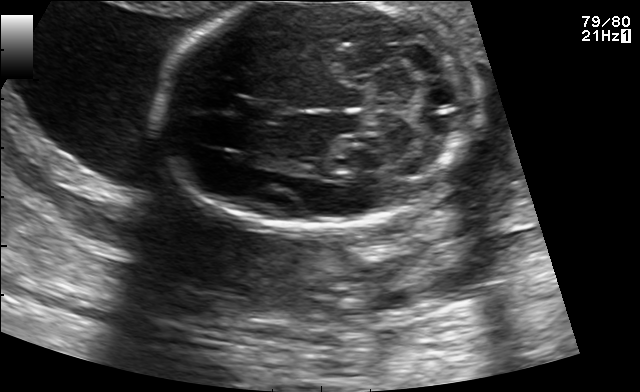
Fetal brain, trans-cerebellum plane. Where is the fetal head?

Head bounding box: [156,3,483,228]